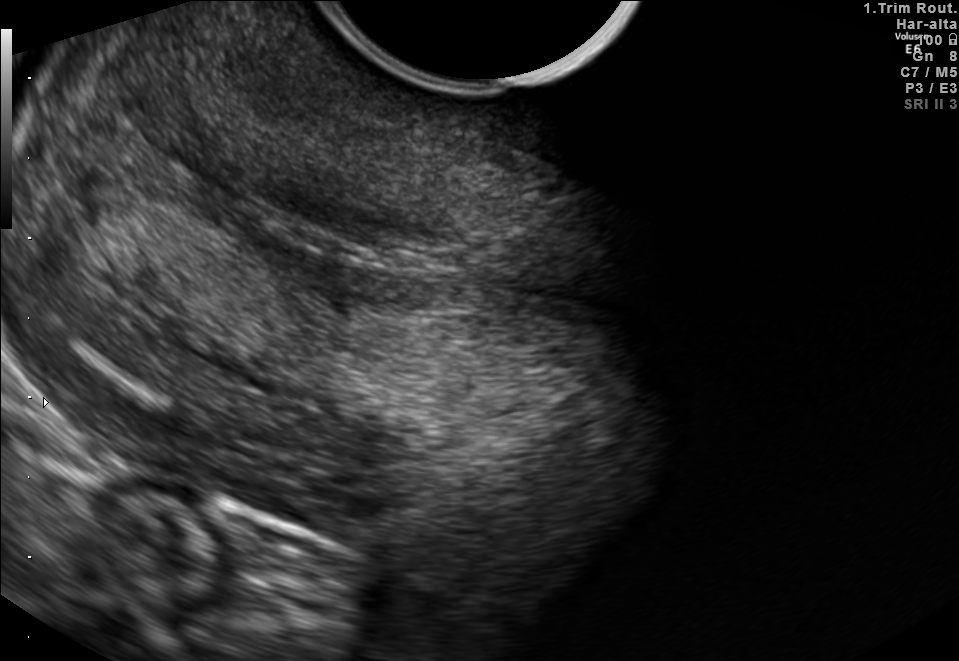
This is a 2D ultrasound frame. Does it show fetal abdomen, fetal brain, fetal femur, fetal thorax, maternal cervix, or other? If it's fetal brain and one of the three standard brain planes (trans-thalamic, trans-cerebellum, trans-ventricular), name which.

Maternal cervix